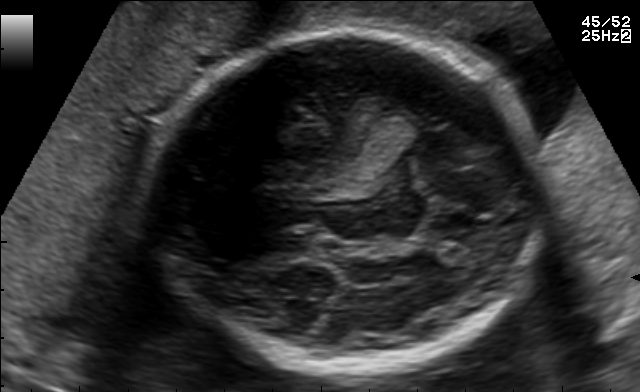
Identify the standard plane in this ultrasound image: fetal abdomen, fetal brain, fetal femur, fetal thorax, maternal cervix, or other. If it's fetal brain and one of the three standard brain planes (trans-thalamic, trans-cerebellum, trans-ventricular), name which.

Fetal brain (trans-thalamic plane)